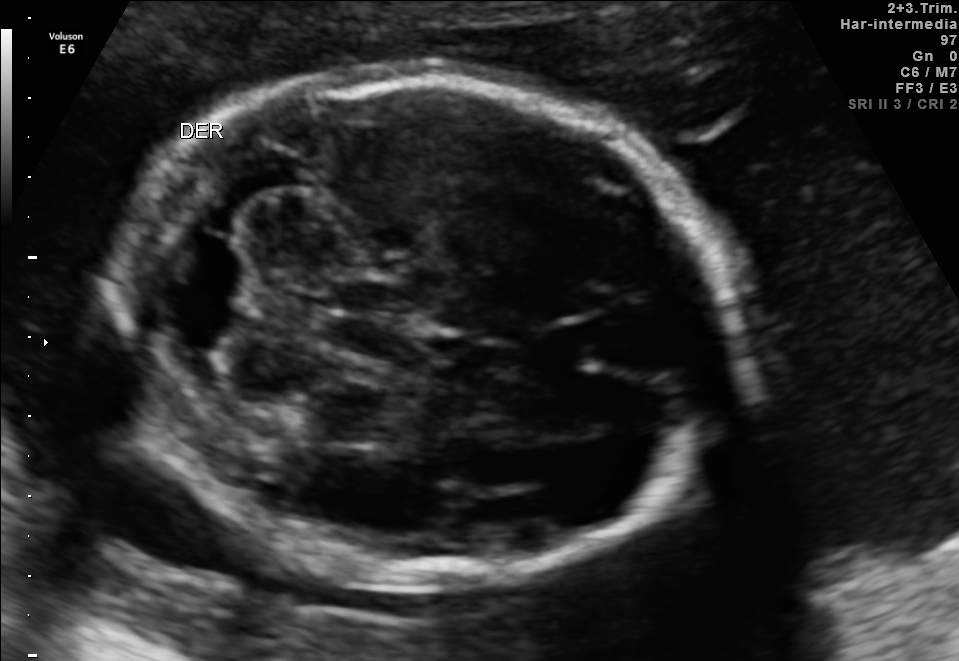
In this fetal brain, trans-cerebellum plane, give the bounding box of the fetal head.

[115,73,734,578]